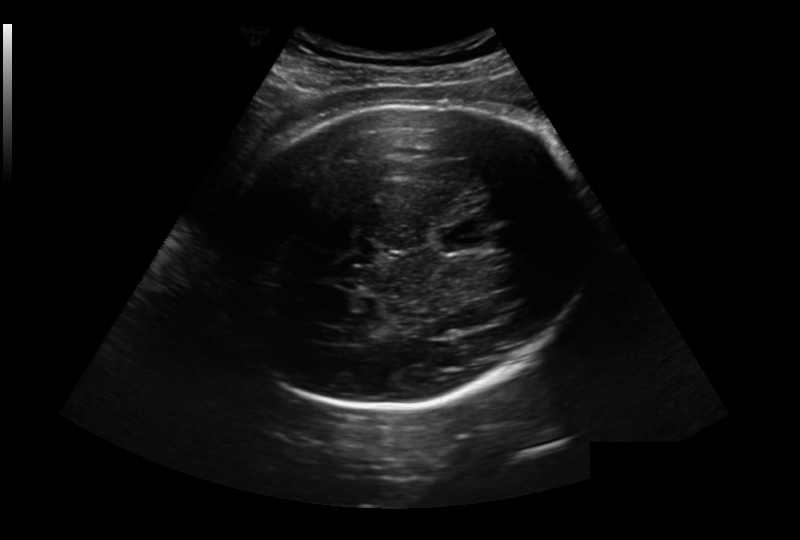
Fetal head ultrasound. Image width: 224.8 mm. Locate the fetal head.

Head: [215,107,591,410]